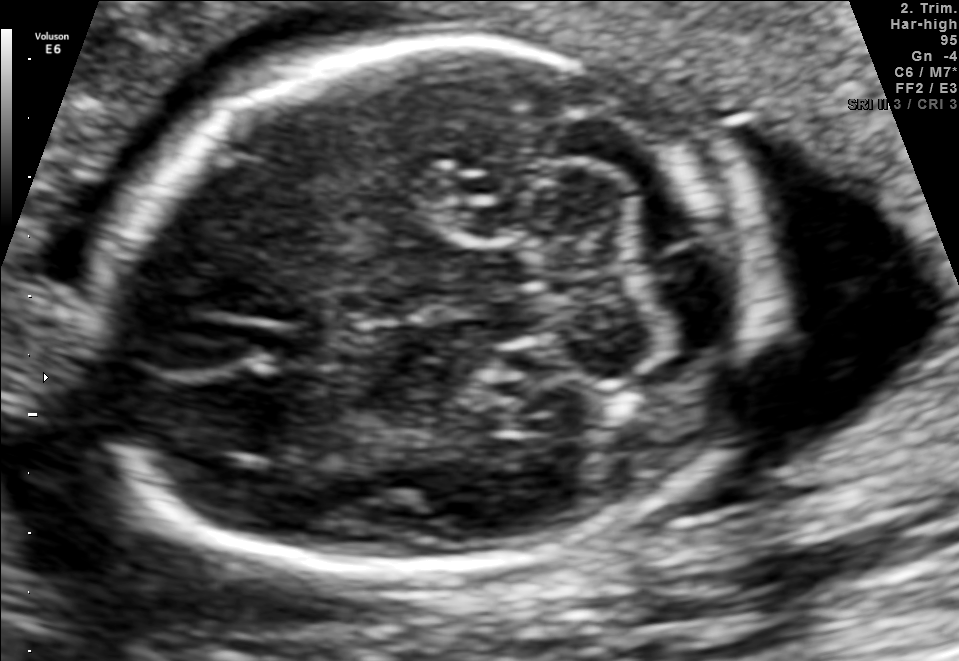
In this fetal brain, trans-cerebellum plane, give bounding boxes for the head outline, cavum septum pellucidum (CSP), and lateral ventricle (LV), where visible.

Head: [85,45,748,578]
CSP: [254,324,340,370]